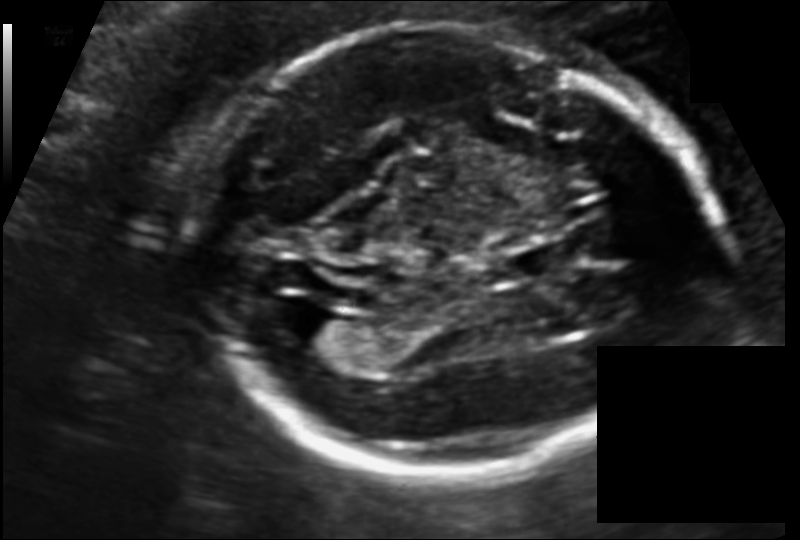
Estimate the fetal head circumference from this 2D ultrasound.

Head circumference: 184.6 mm (image width 94.5 mm).